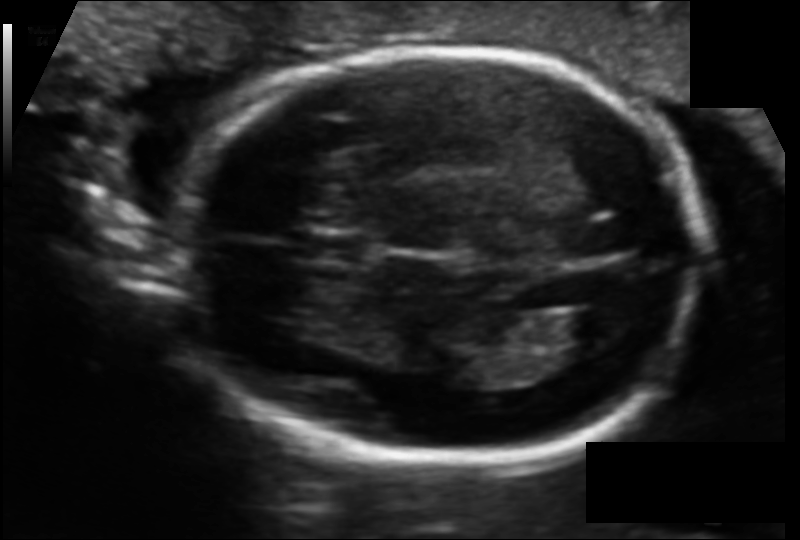
In this fetal head ultrasound, give the bounding box of the cavum septum pellucidum. Image width: 86.3 mm.

[304,233,369,263]